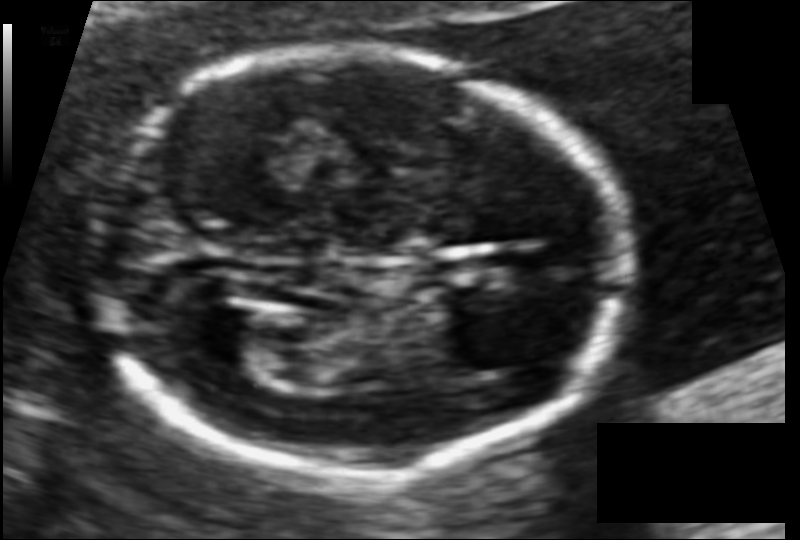
Estimate the fetal head circumference from this 2D ultrasound. Image width: 69.9 mm.

Head circumference: 135.4 mm.